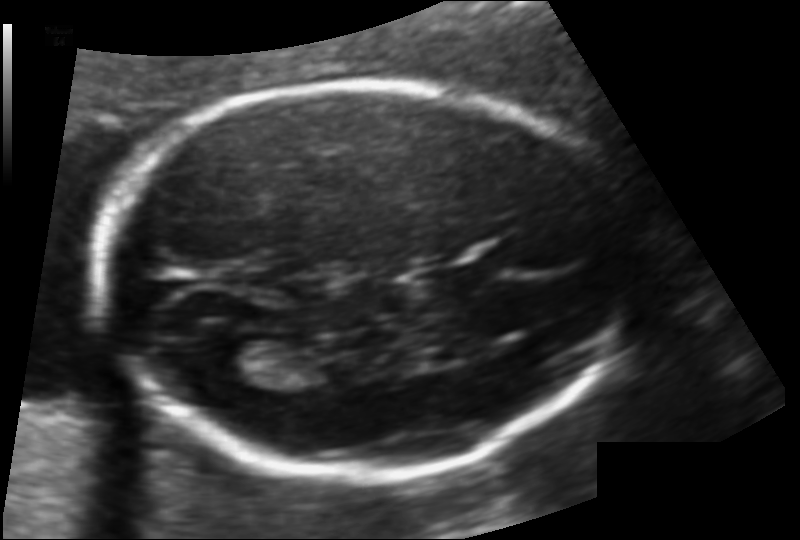
Fetal head ultrasound. Image width: 93.3 mm. Where is the fetal head?

Head bounding box: [98,81,621,477]